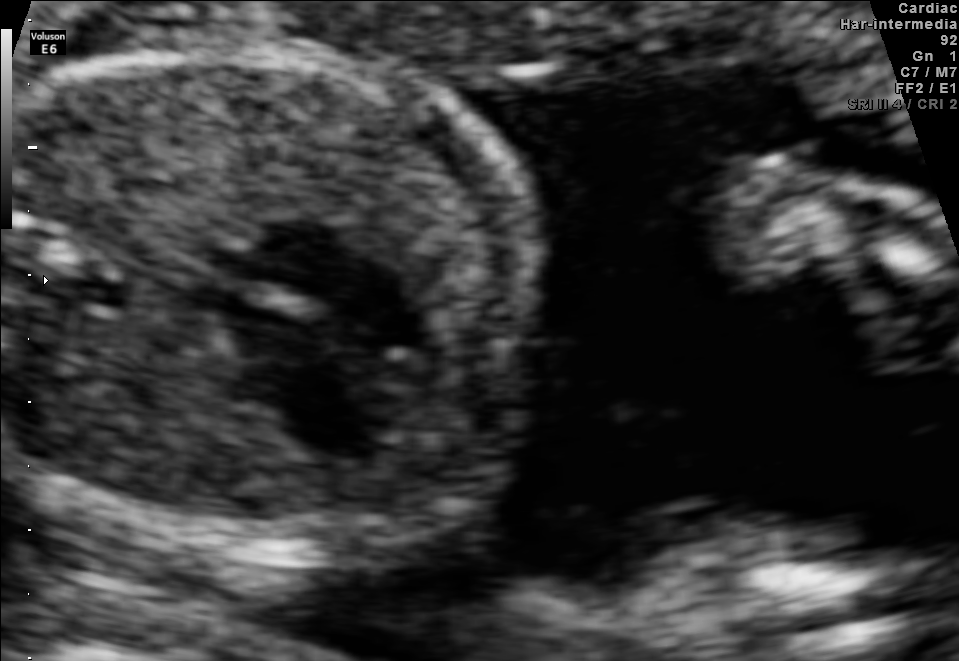
Which standard ultrasound plane is shown: fetal abdomen, fetal brain, fetal femur, fetal thorax, maternal cervix, or other? If it's fetal brain and one of the three standard brain planes (trans-thalamic, trans-cerebellum, trans-ventricular), name which.

Fetal thorax